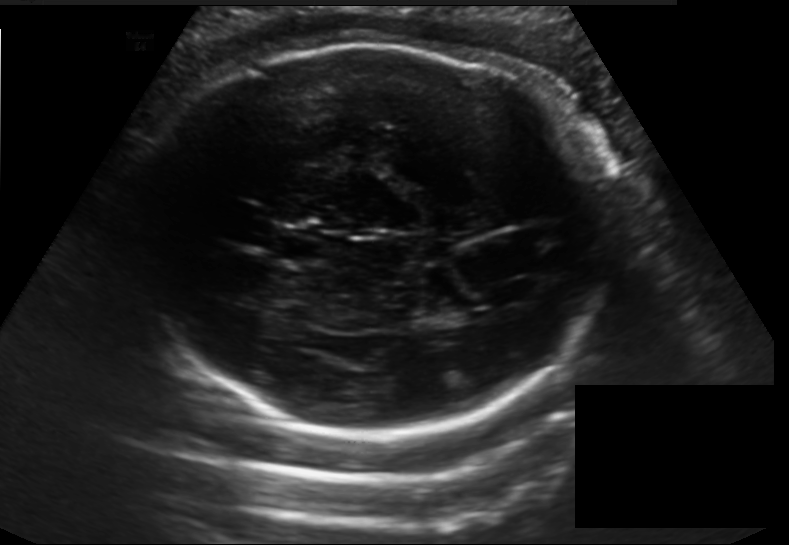
What is the fetal head circumference? Image width is 156.6 mm.

283.5 mm